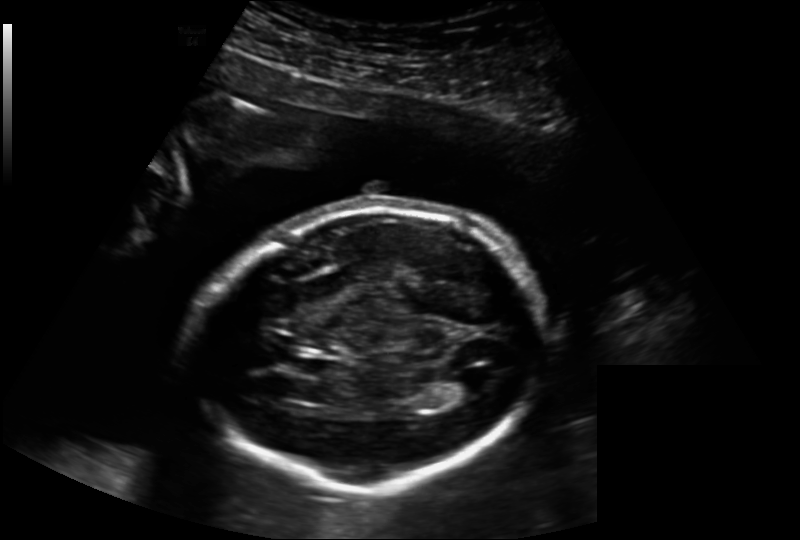
Fetal head ultrasound. Image width: 161.7 mm. Where is the fetal head?

Head bounding box: [194,208,543,486]